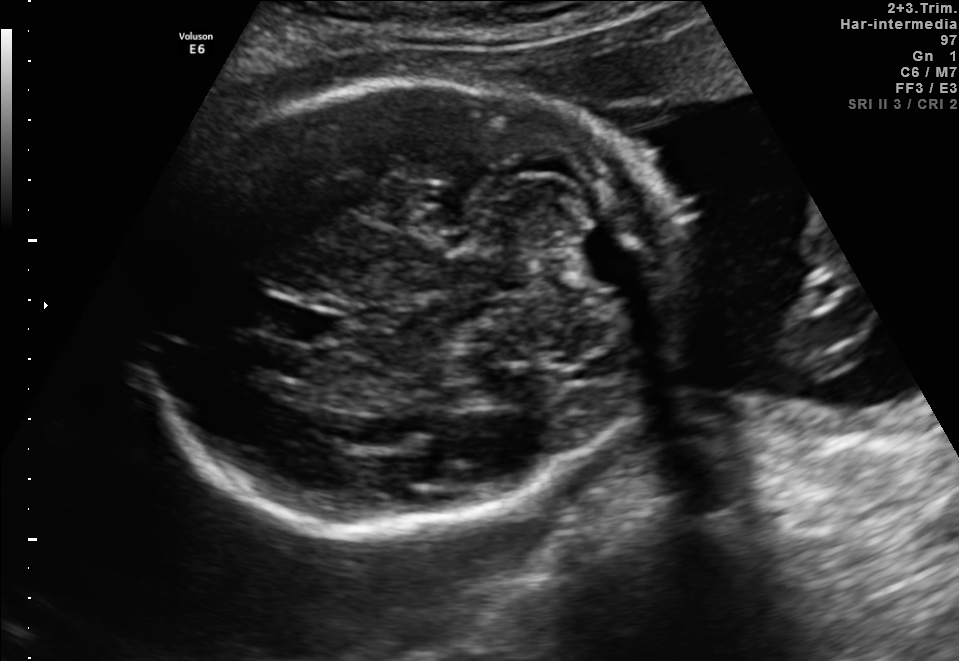
Fetal brain, trans-cerebellum plane. Where is the fetal head?

Head bounding box: [139,84,684,529]